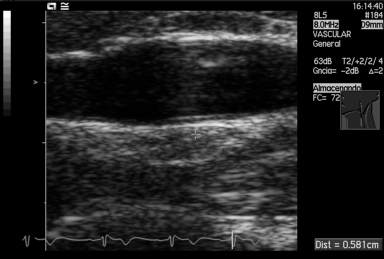
Classify this ultrasound image as one of these — fetal abdomen, fetal brain, fetal femur, fetal thorax, maternal cervix, or other. If it's fetal brain and one of the three standard brain planes (trans-thalamic, trans-cerebellum, trans-ventricular), name which.

Other